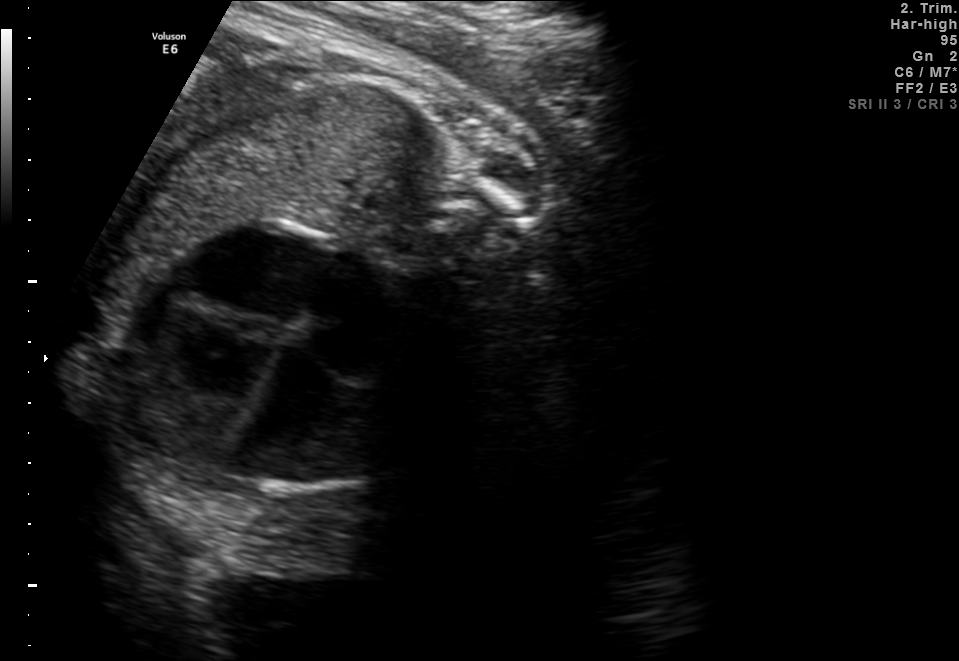
This is a 2D ultrasound frame. Does it show fetal abdomen, fetal brain, fetal femur, fetal thorax, maternal cervix, or other? If it's fetal brain and one of the three standard brain planes (trans-thalamic, trans-cerebellum, trans-ventricular), name which.

Fetal thorax